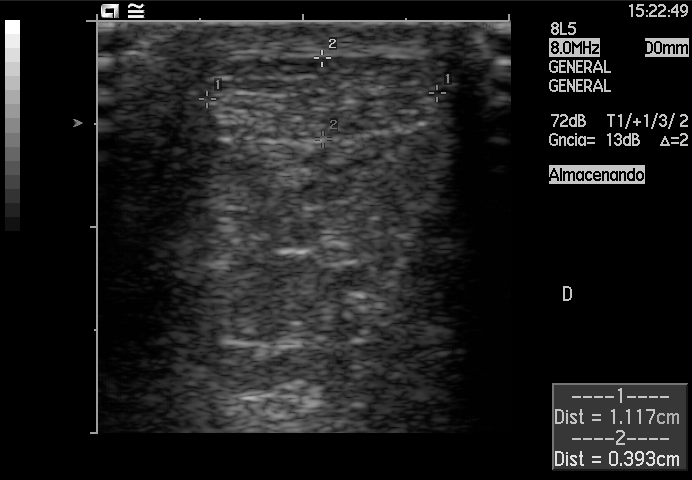
This is a 2D ultrasound frame. Does it show fetal abdomen, fetal brain, fetal femur, fetal thorax, maternal cervix, or other? If it's fetal brain and one of the three standard brain planes (trans-thalamic, trans-cerebellum, trans-ventricular), name which.

Other